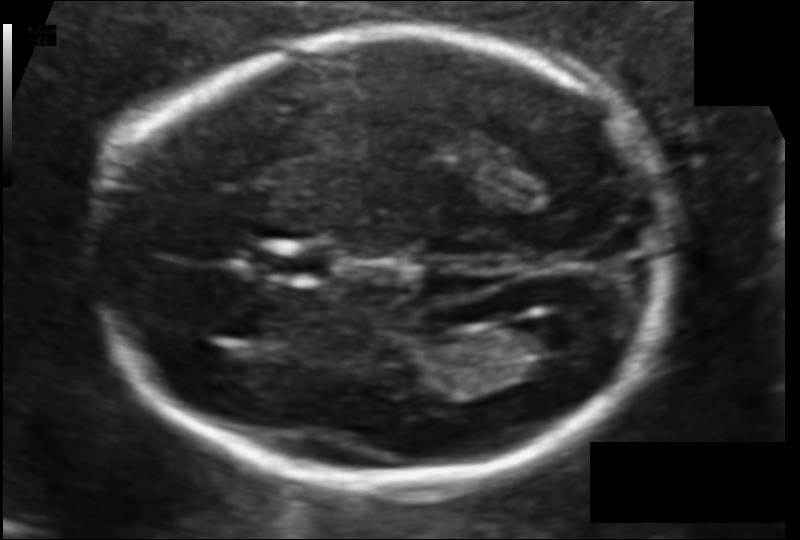
Fetal head ultrasound. Image width: 85.0 mm. Where is the cavum septum pellucidum?

CSP bounding box: [251,245,329,284]